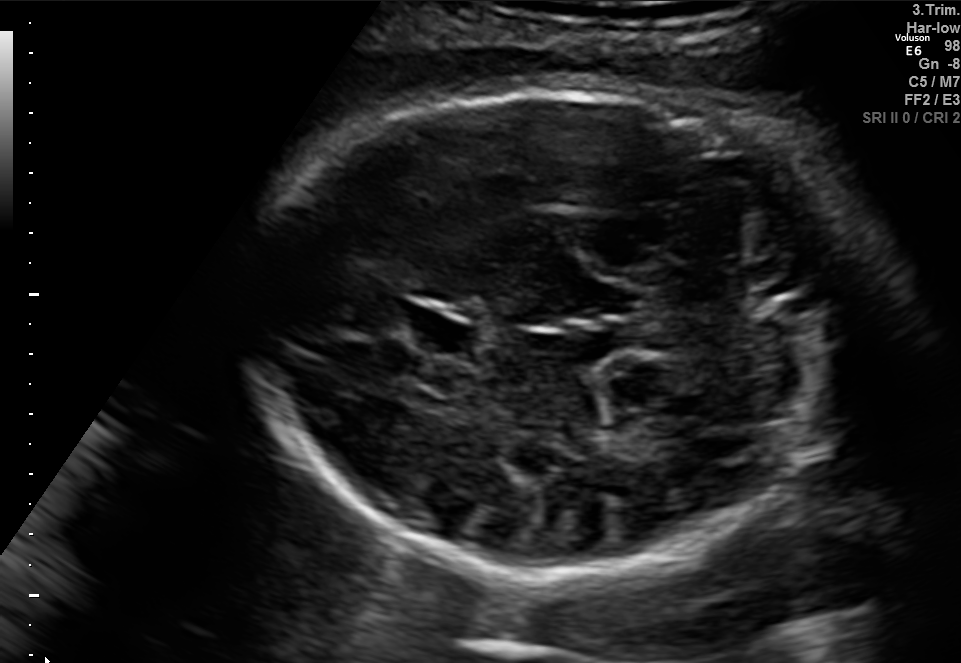
In this fetal brain, trans-cerebellum plane, give the bounding box of the cavum septum pellucidum.

[391,296,480,364]